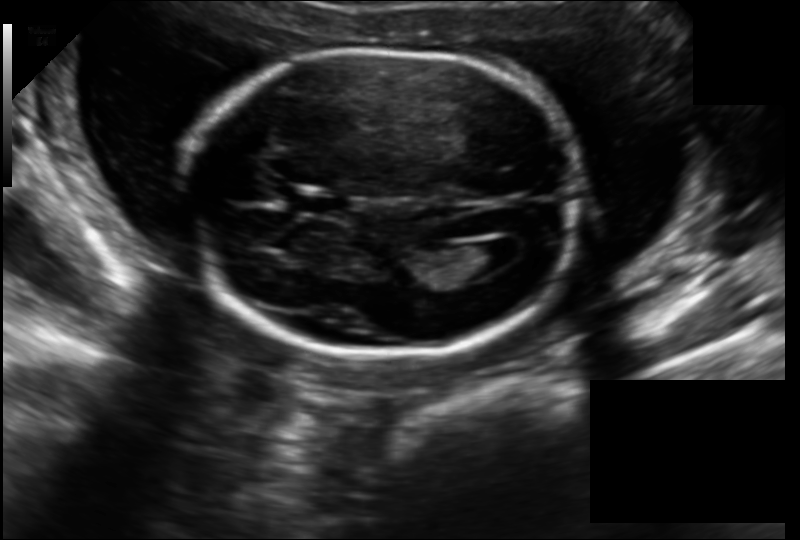
Fetal head ultrasound. Image width: 125.8 mm. Locate the fetal head.

Head: [182,47,581,359]